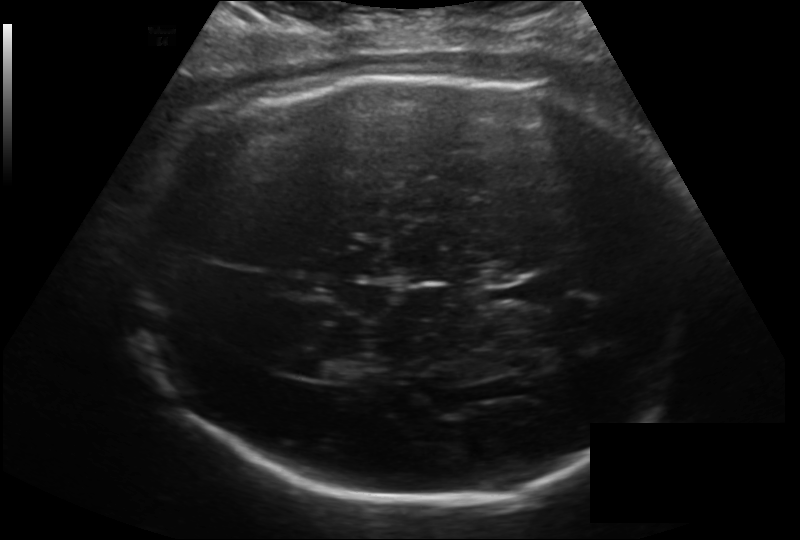
Fetal head ultrasound. Image width: 154.4 mm. Where is the cavum septum pellucidum?

CSP bounding box: [515,265,585,306]